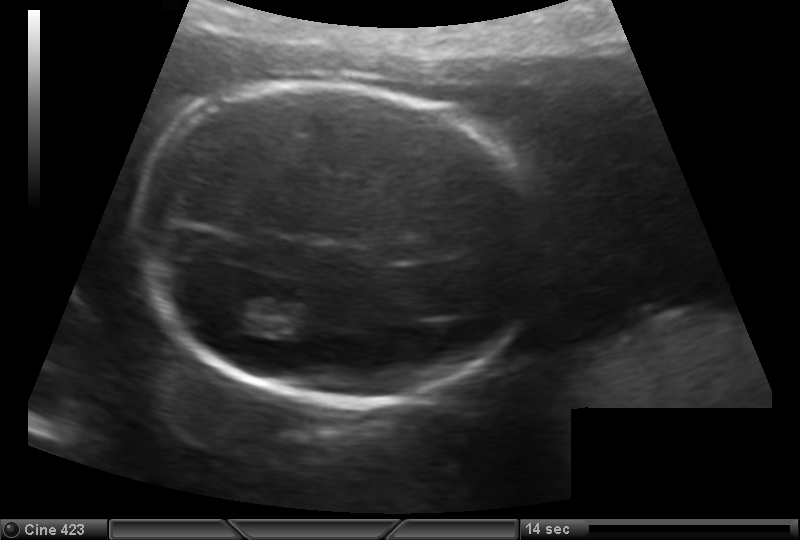
Fetal head ultrasound. Image width: 117.9 mm. Locate the lateral ventricle.

Lateral ventricle: [216,290,274,334]